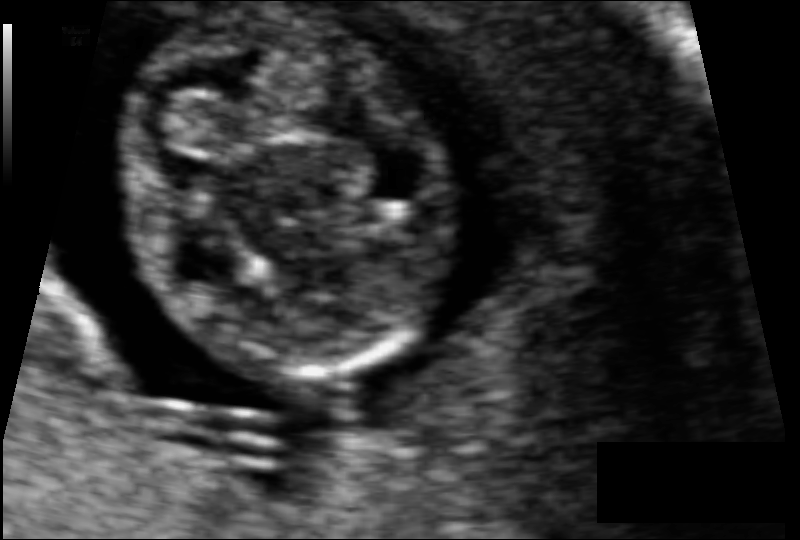
Estimate the fetal head circumference from this 2D ultrasound.

Head circumference: 68.8 mm (image width 49.6 mm).